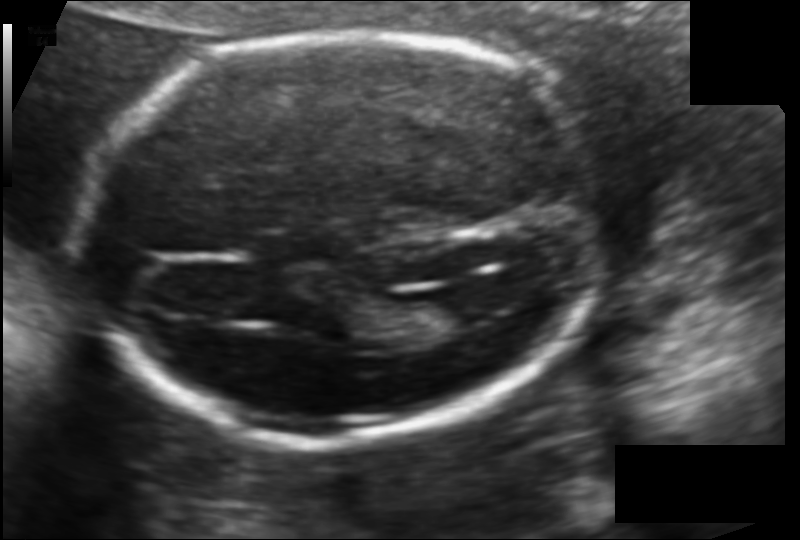
In this fetal head ultrasound, give bounding boxes for the head outline, cavum septum pellucidum (CSP), and lateral ventricle (LV), where visible. Image width: 94.7 mm.

Head: [80,29,601,440]
Lateral ventricle: [396,289,477,342]